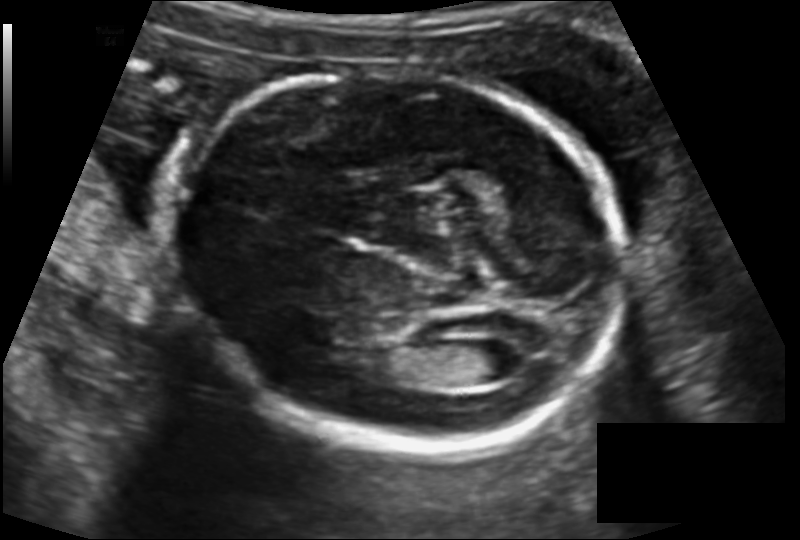
Measure the fetal head circumference shown in this ultrasound image. Image width: 103.4 mm.

Head circumference: 173.9 mm.